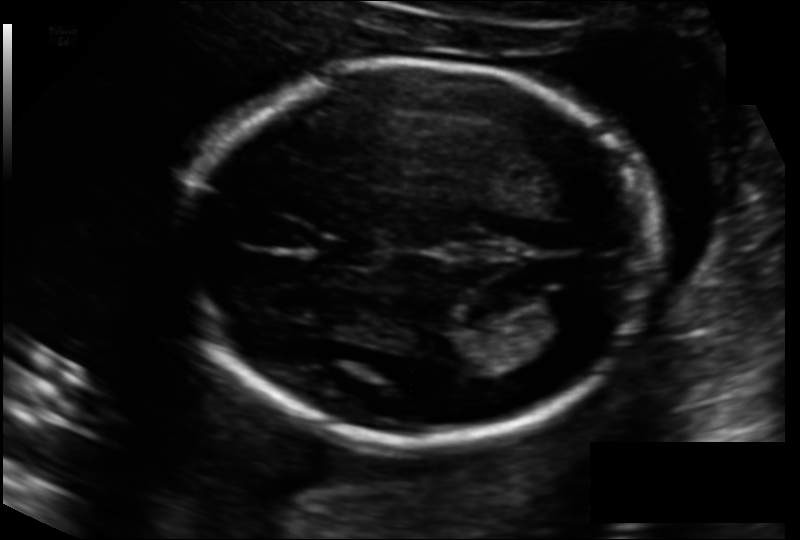
Estimate the fetal head circumference from this 2D ultrasound. Image width: 106.6 mm.

Head circumference: 182.9 mm.